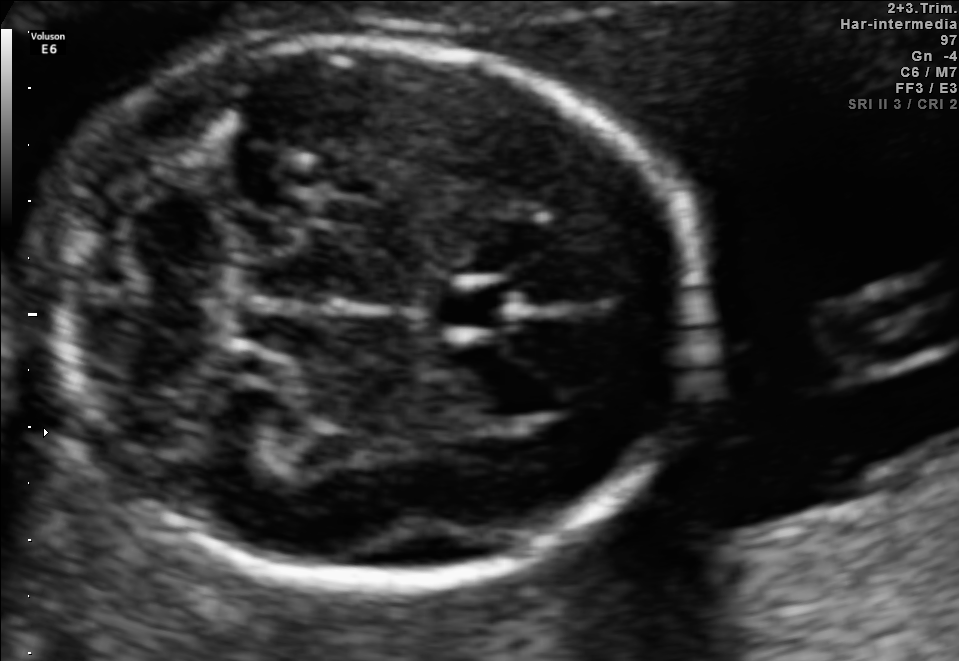
Fetal brain, trans-cerebellum plane. Where is the cavum septum pellucidum?

CSP bounding box: [437,282,515,333]